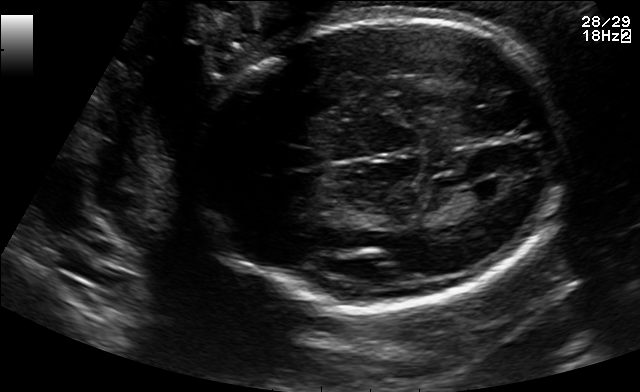
In this fetal brain, trans-ventricular plane, give bounding boxes for the head outline, cavum septum pellucidum (CSP), and lateral ventricle (LV), where visible.

Head: [200,14,574,310]